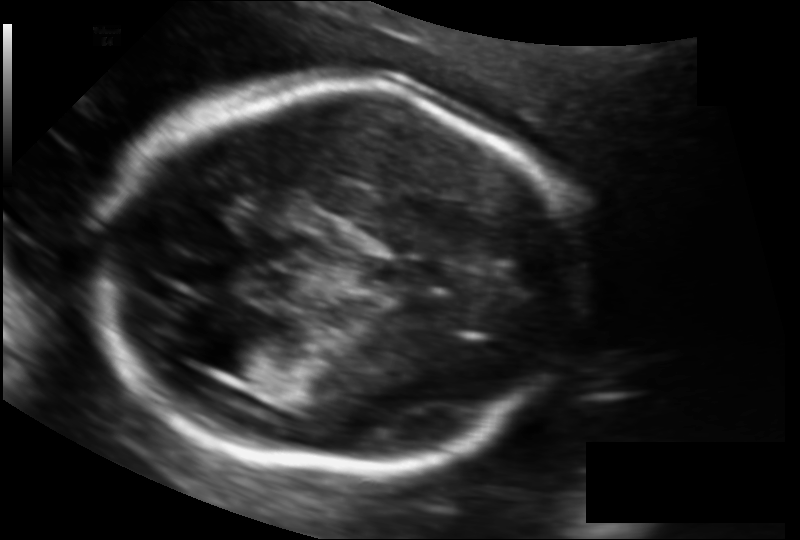
Estimate the fetal head circumference from this 2D ultrasound.

Head circumference: 169.3 mm (image width 96.6 mm).